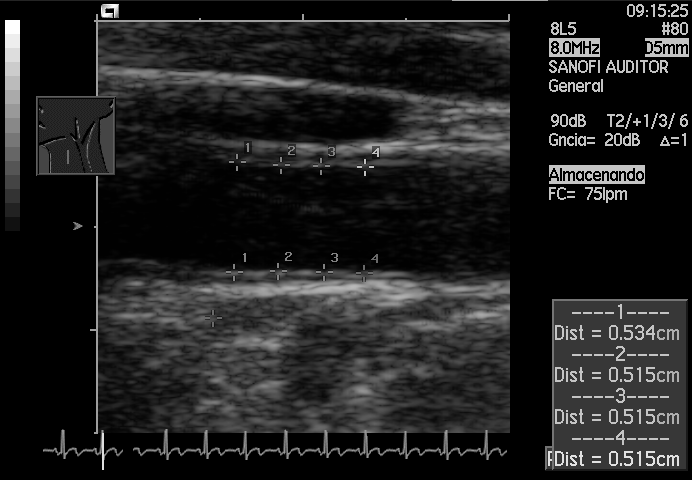
Classify this ultrasound image as one of these — fetal abdomen, fetal brain, fetal femur, fetal thorax, maternal cervix, or other. If it's fetal brain and one of the three standard brain planes (trans-thalamic, trans-cerebellum, trans-ventricular), name which.

Other